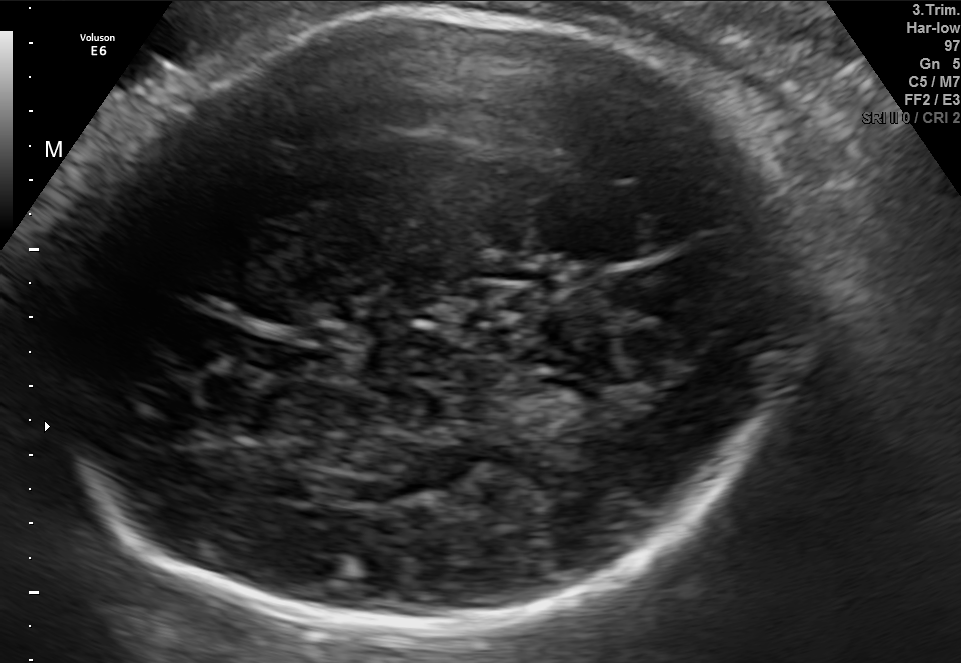
Fetal brain, trans-thalamic plane. Where is the fetal head?

Head bounding box: [42,13,789,636]